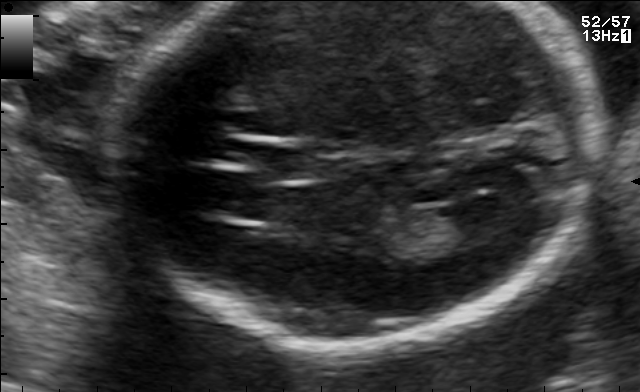
Fetal brain, trans-ventricular plane. Locate the cavum septum pellucidum (CSP) and lateral ventricle (LV), if visible. Give bounding boxes as [x1,y1,x2,y2].

CSP: [246,144,350,180]
Lateral ventricle: [435,185,521,247]